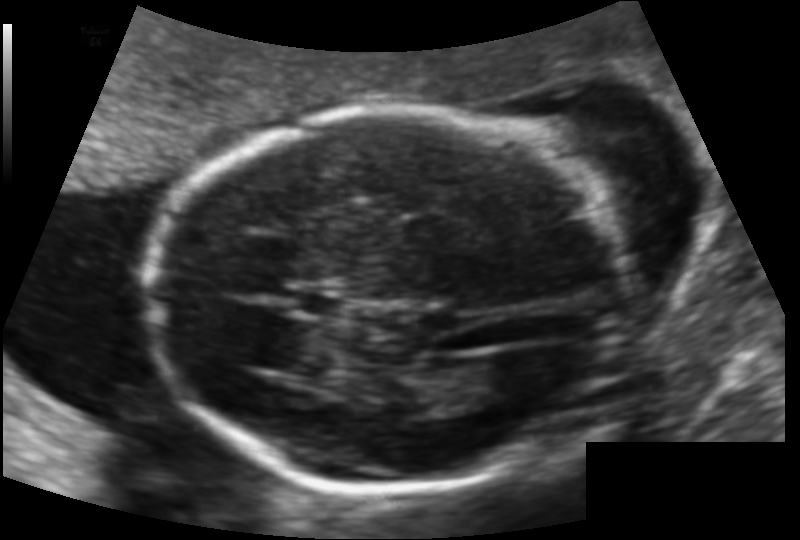
Fetal head ultrasound. Image width: 94.5 mm. Where is the cavum septum pellucidum?

CSP bounding box: [292,288,343,319]